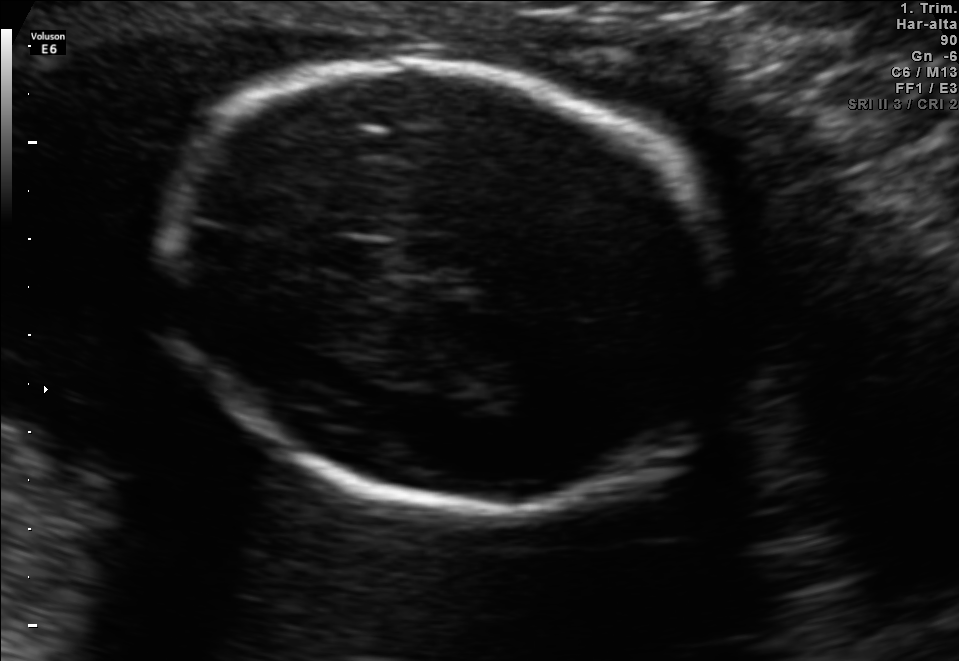
In this fetal brain, trans-thalamic plane, give bounding boxes for the head outline, cavum septum pellucidum (CSP), and lateral ventricle (LV), where visible.

Head: [164,60,727,515]
CSP: [328,238,394,274]